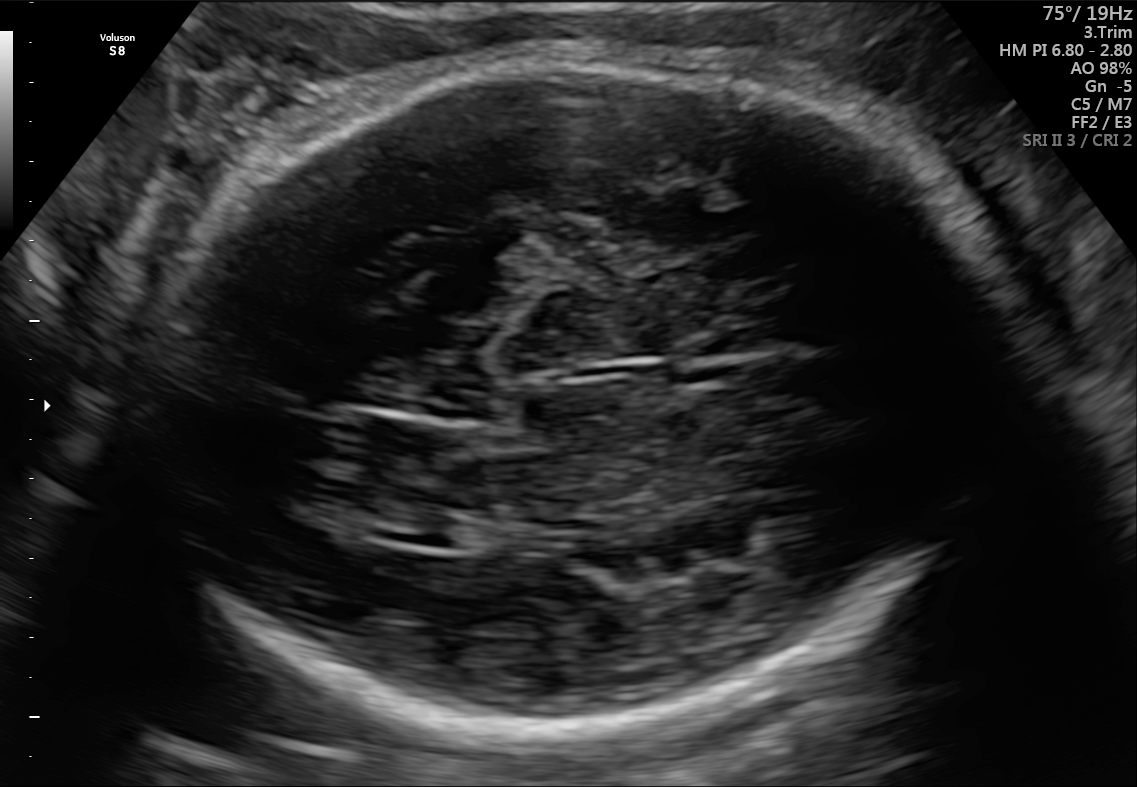
Fetal brain, trans-thalamic plane. Give [x1,y1,x2,y2] bounding boxes for each visible structure among: fetal head, CSP, LV.

Head: [142,58,1018,731]
Lateral ventricle: [379,513,458,553]